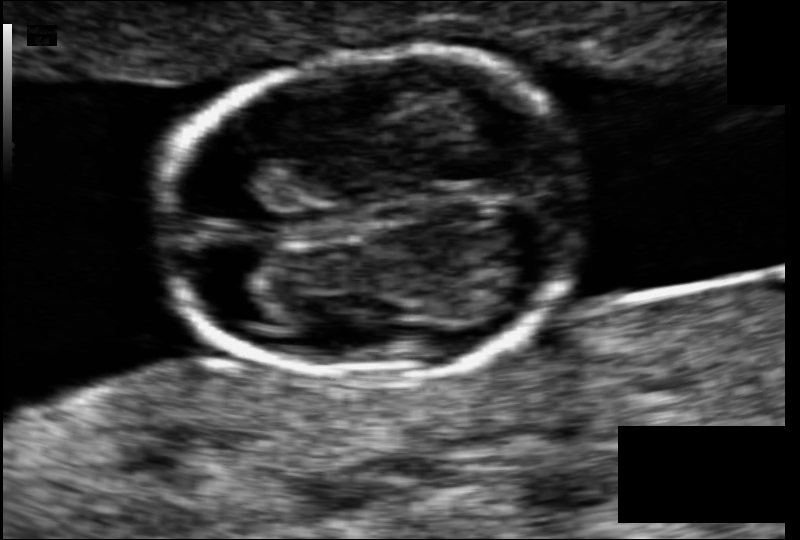
In this fetal head ultrasound, give the bounding box of the fetal head. Image width: 50.6 mm.

[158,52,586,378]